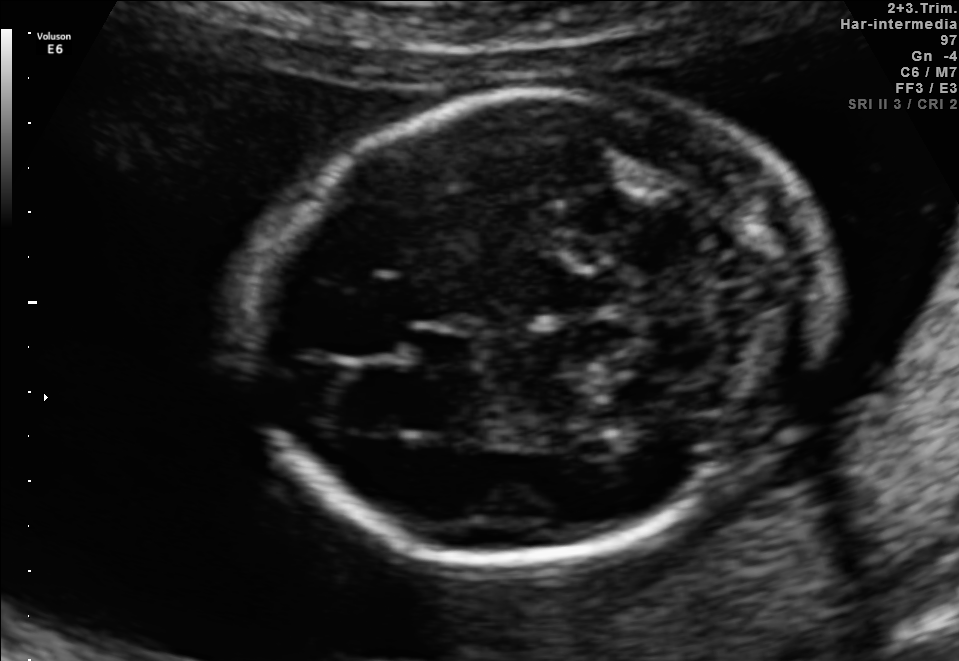
Fetal brain, trans-cerebellum plane. Give [x1,y1,x2,y2] bounding boxes for each visible structure among: fetal head, CSP, LV.

Head: [253,89,826,562]
CSP: [410,324,478,371]